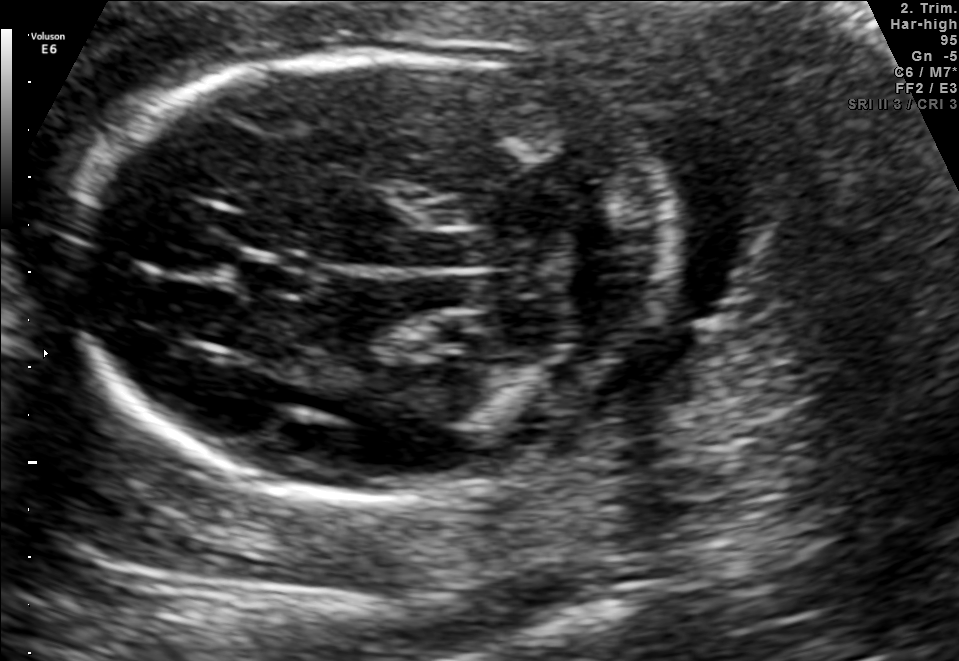
Fetal brain, trans-cerebellum plane. Where is the fetal head?

Head bounding box: [68,55,673,496]